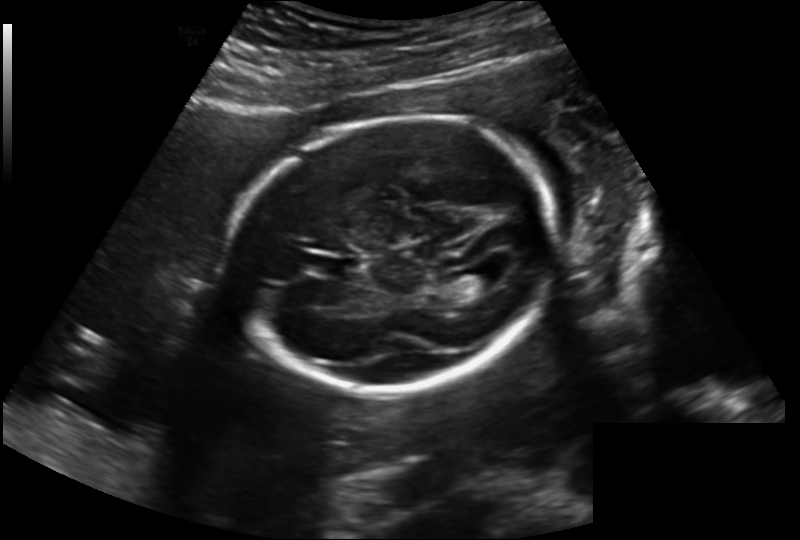
Fetal head ultrasound. Image width: 161.6 mm. Locate the lateral ventricle.

Lateral ventricle: [450,257,502,303]